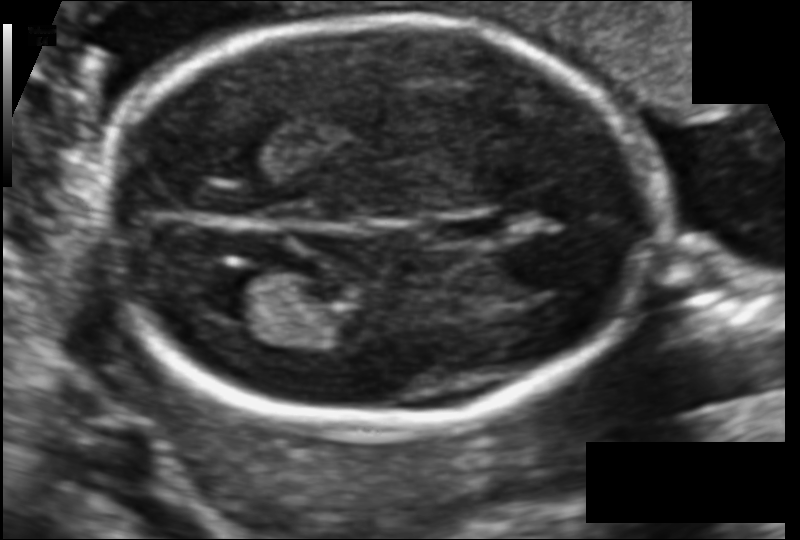
In this fetal head ultrasound, give the bounding box of the fetal head. Image width: 84.6 mm.

[99,17,662,431]